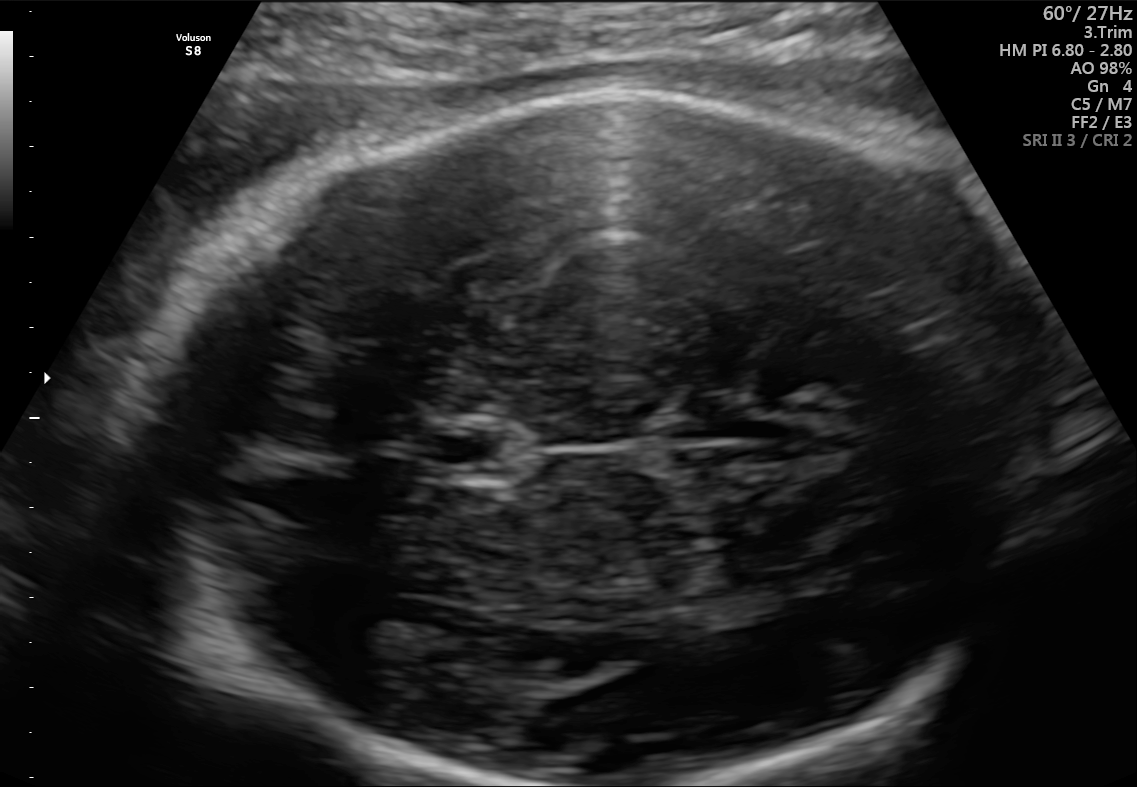
Fetal brain, trans-thalamic plane. Give [x1,y1,x2,y2] bounding boxes for each visible structure among: fetal head, CSP, LV.

Head: [124,88,1069,785]
CSP: [421,422,517,479]